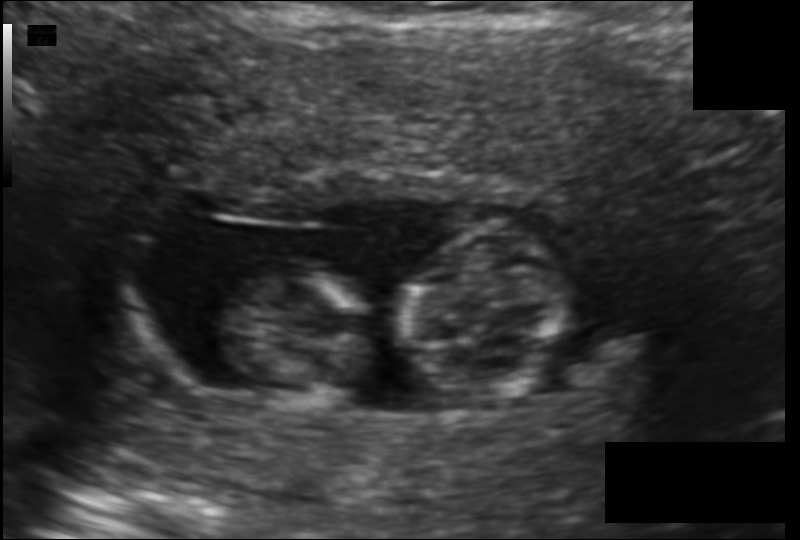
Fetal head ultrasound. Image width: 95.3 mm. Give [x1,y1,x2,y2] bounding boxes for each visible structure among: fetal head, CSP, LV.

Head: [395,221,571,404]